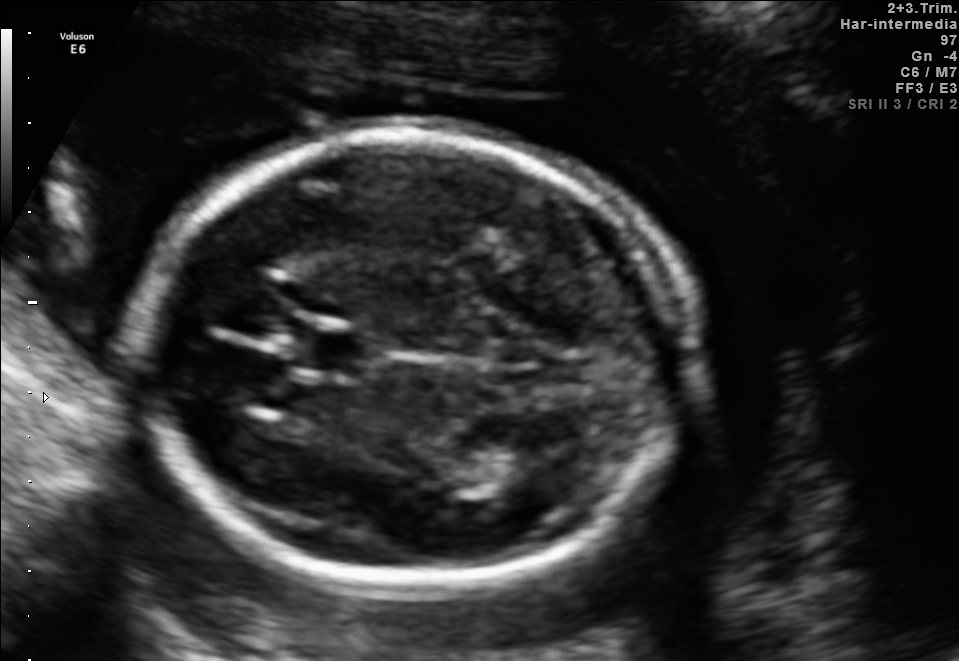
Fetal brain, trans-thalamic plane. Give [x1,y1,x2,y2] bounding boxes for each visible structure among: fetal head, CSP, LV.

Head: [142,133,687,586]
CSP: [295,326,368,377]
Lateral ventricle: [471,428,569,499]